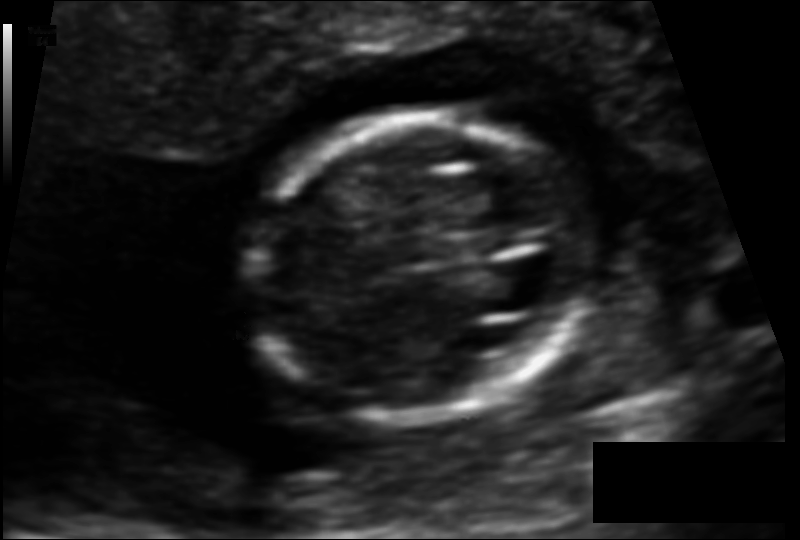
Fetal head ultrasound. Image width: 73.5 mm. Locate the fetal head.

Head: [244,114,592,422]